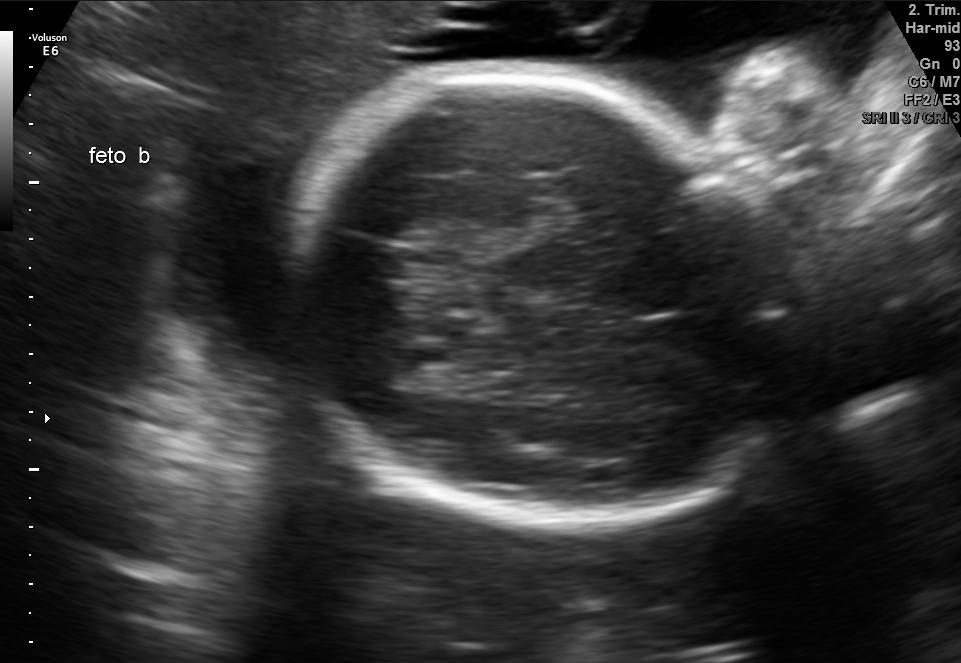
In this fetal brain, trans-thalamic plane, give bounding boxes for the head outline, cavum septum pellucidum (CSP), and lateral ventricle (LV), where visible.

Head: [284,70,796,527]